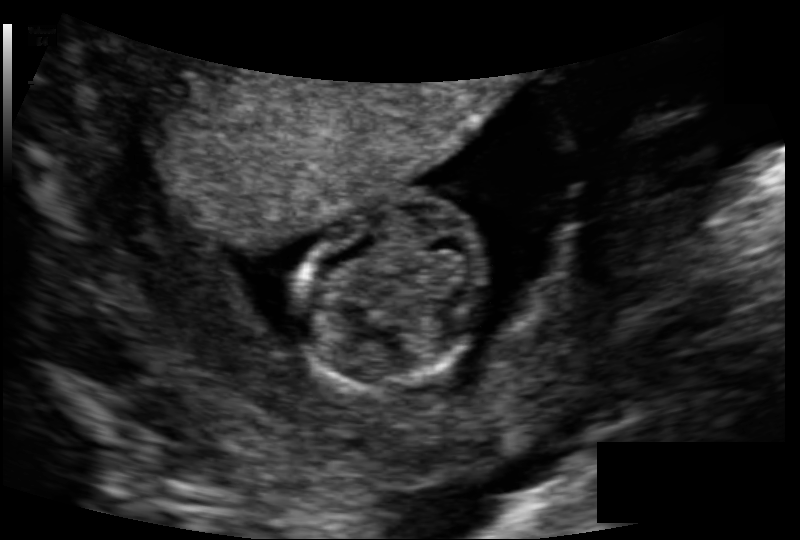
In this fetal head ultrasound, give bounding boxes for the head outline, cavum septum pellucidum (CSP), and lateral ventricle (LV), where visible. Image width: 94.2 mm.

Head: [298,197,494,387]